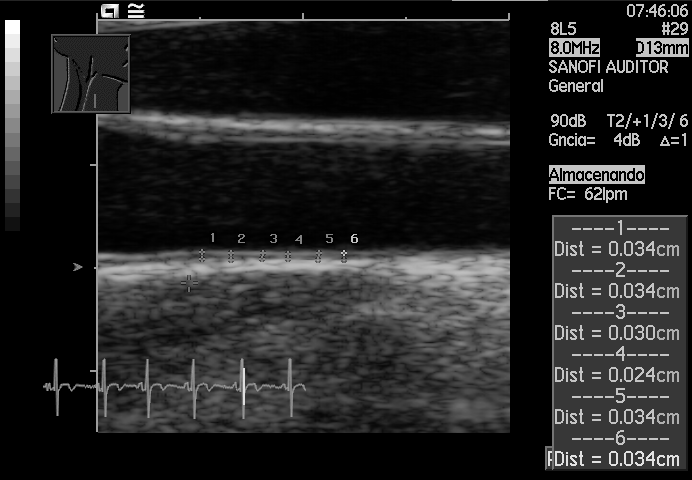
Classify this ultrasound image as one of these — fetal abdomen, fetal brain, fetal femur, fetal thorax, maternal cervix, or other. If it's fetal brain and one of the three standard brain planes (trans-thalamic, trans-cerebellum, trans-ventricular), name which.

Other